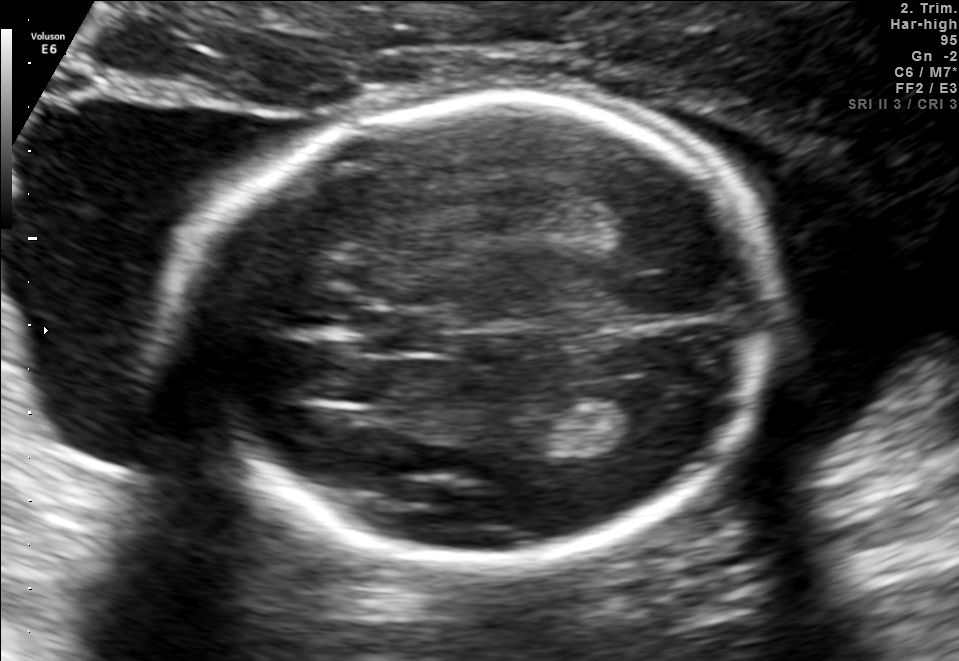
Fetal brain, trans-thalamic plane. Locate the cavum septum pellucidum.

CSP: [360,313,443,352]